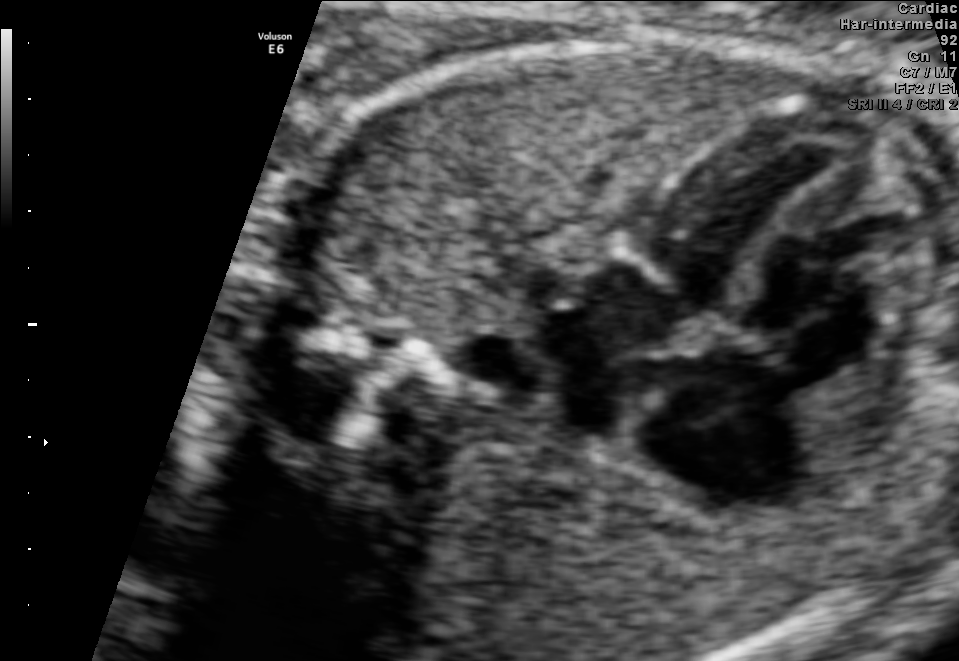
Which standard ultrasound plane is shown: fetal abdomen, fetal brain, fetal femur, fetal thorax, maternal cervix, or other? If it's fetal brain and one of the three standard brain planes (trans-thalamic, trans-cerebellum, trans-ventricular), name which.

Fetal thorax